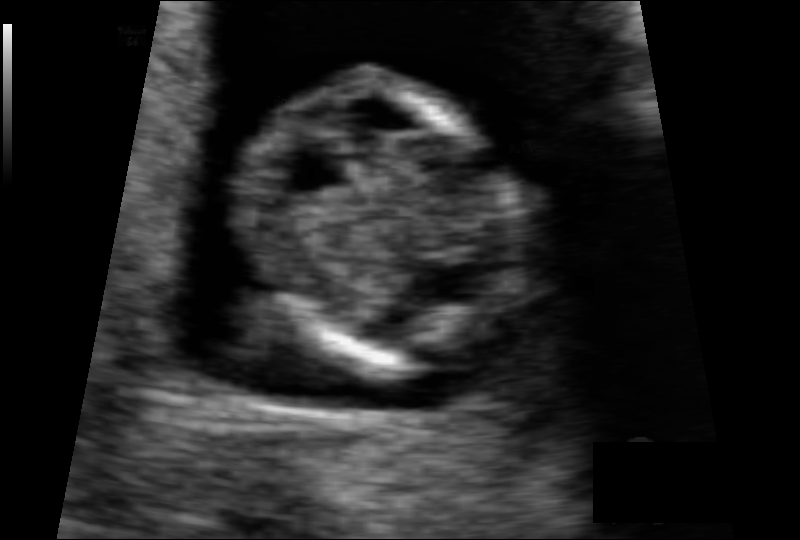
Fetal head ultrasound. Image width: 59.9 mm. Give [x1,y1,x2,y2] bounding boxes for each visible structure among: fetal head, CSP, LV.

Head: [237,78,533,373]